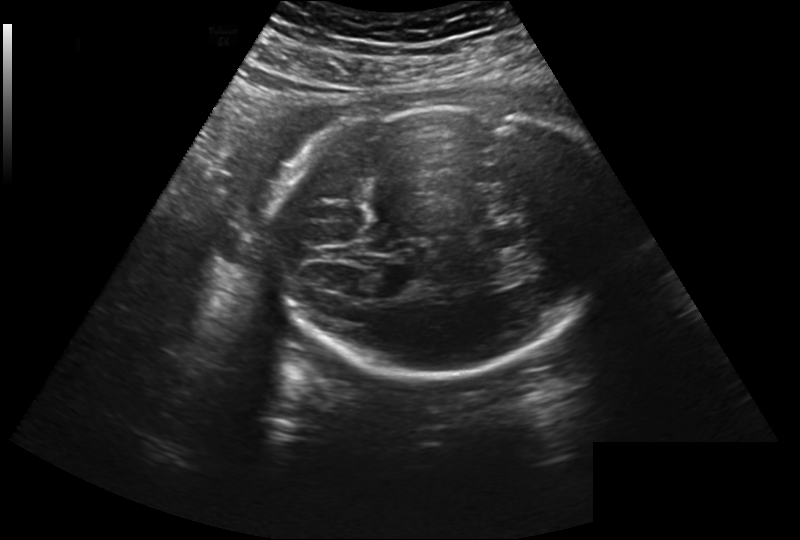
From this fetal ultrasound, estimate the head circumference (image width 208.3 mm).

Head circumference: 264.3 mm.